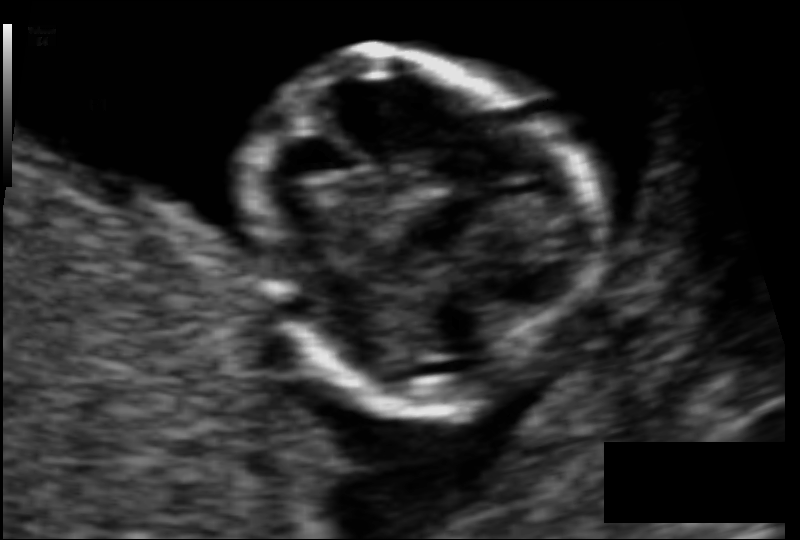
What is the fetal head circumference? Image width is 54.6 mm.

75.8 mm